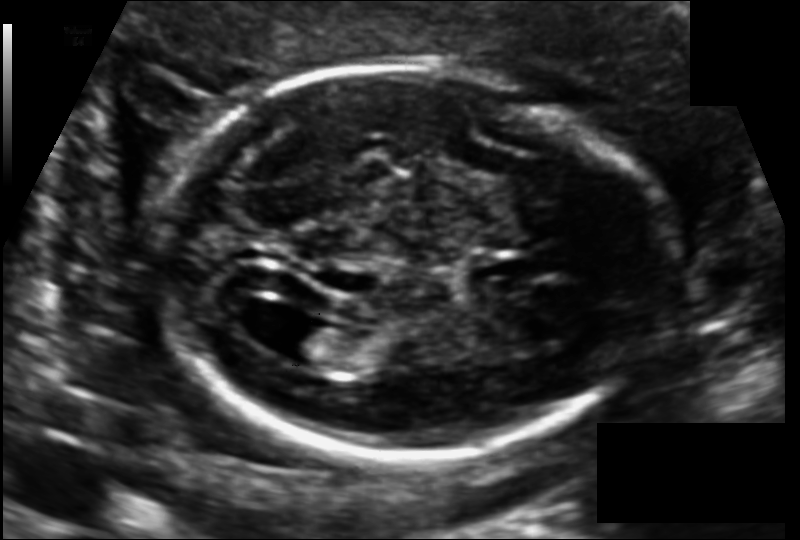
From this fetal ultrasound, estimate the head circumference (image width 94.6 mm).

Head circumference: 171.2 mm.